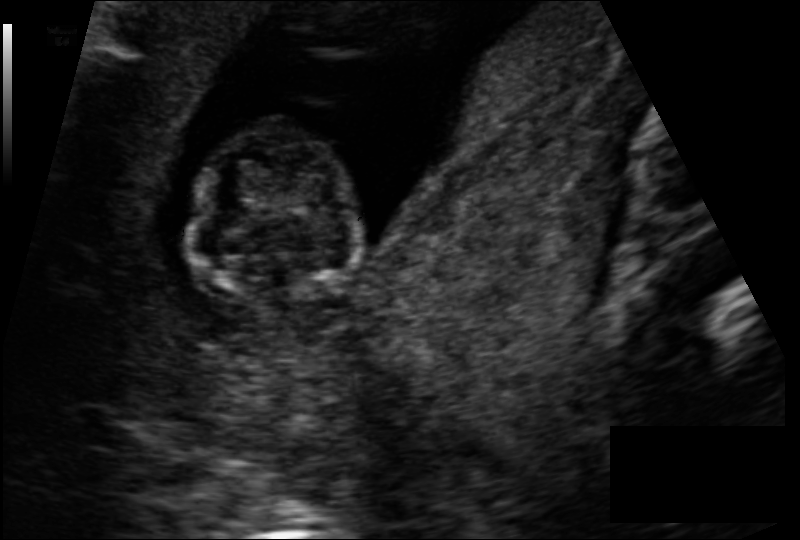
Fetal head ultrasound. Image width: 90.4 mm. Where is the fetal head?

Head bounding box: [194,123,360,305]